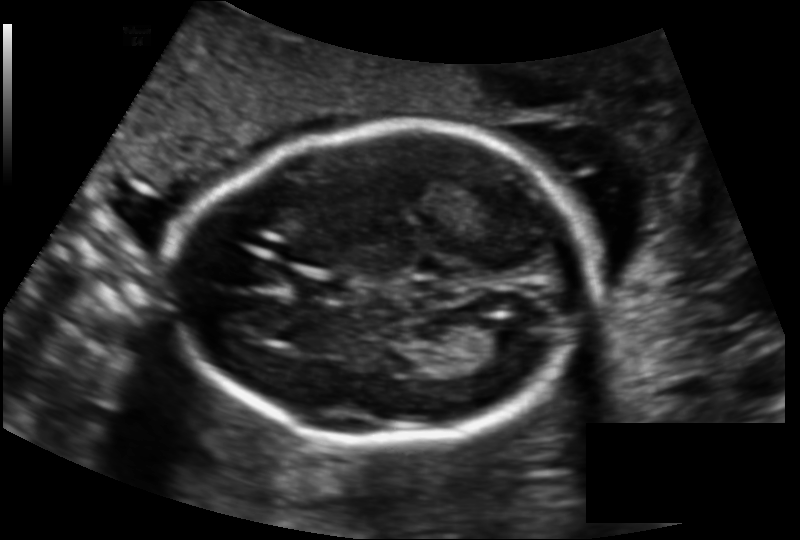
Fetal head ultrasound. Image width: 109.7 mm. Locate the cavum septum pellucidum.

CSP: [297,272,351,303]